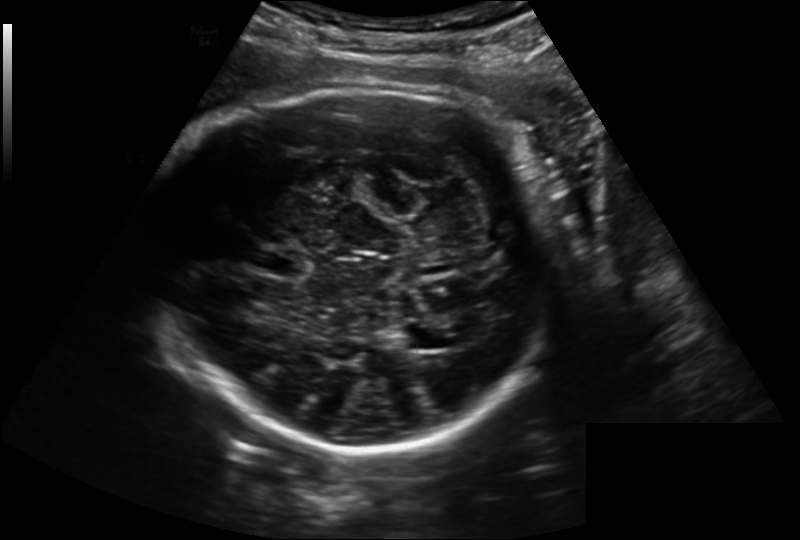
Fetal head ultrasound. Image width: 177.2 mm. Locate the fetal head.

Head: [148,80,554,447]